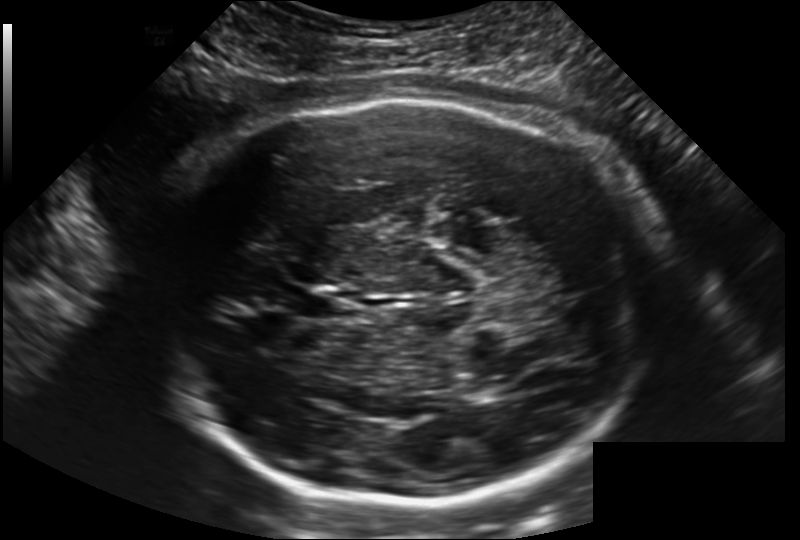
Fetal head ultrasound. Image width: 161.6 mm. Locate the fetal head and, if visible, the cavum septum pellucidum (CSP) and lateral ventricle (LV). Give bounding boxes as [x1,y1,x2,y2].

Head: [160,97,655,507]
CSP: [286,287,343,321]